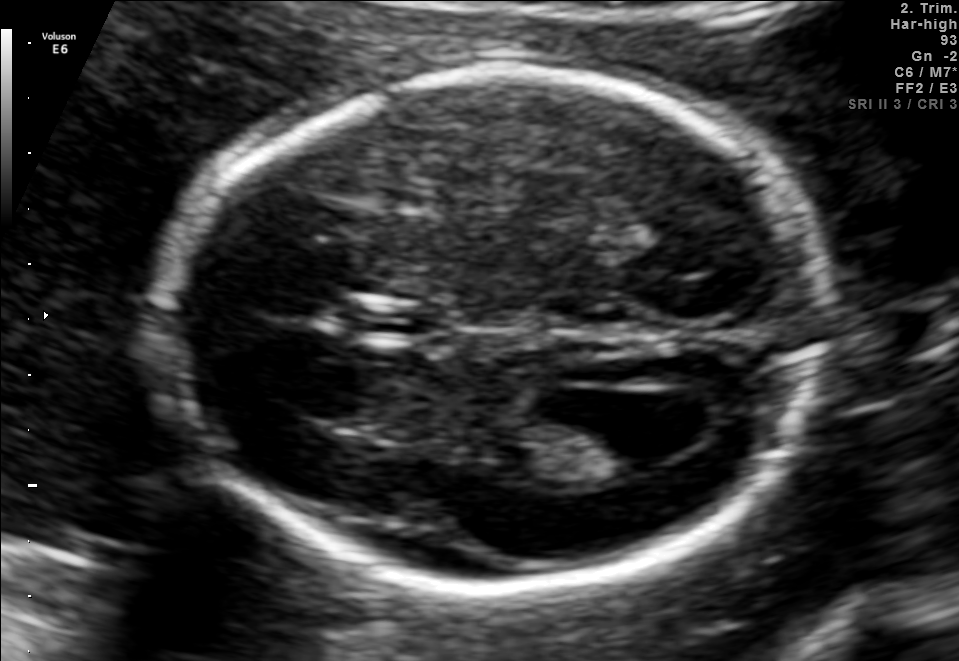
In this fetal brain, trans-ventricular plane, give the bounding box of the fetal head.

[162,62,845,599]